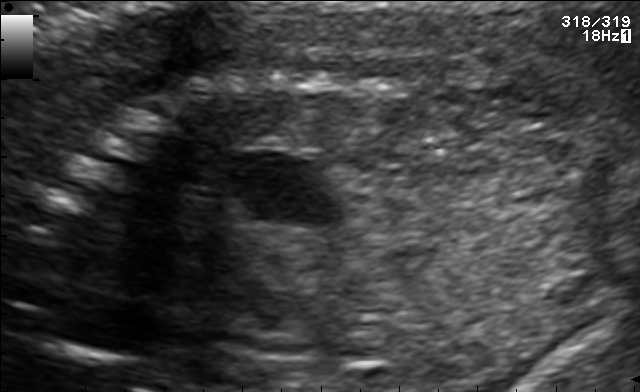
Classify this ultrasound image as one of these — fetal abdomen, fetal brain, fetal femur, fetal thorax, maternal cervix, or other. If it's fetal brain and one of the three standard brain planes (trans-thalamic, trans-cerebellum, trans-ventricular), name which.

Other